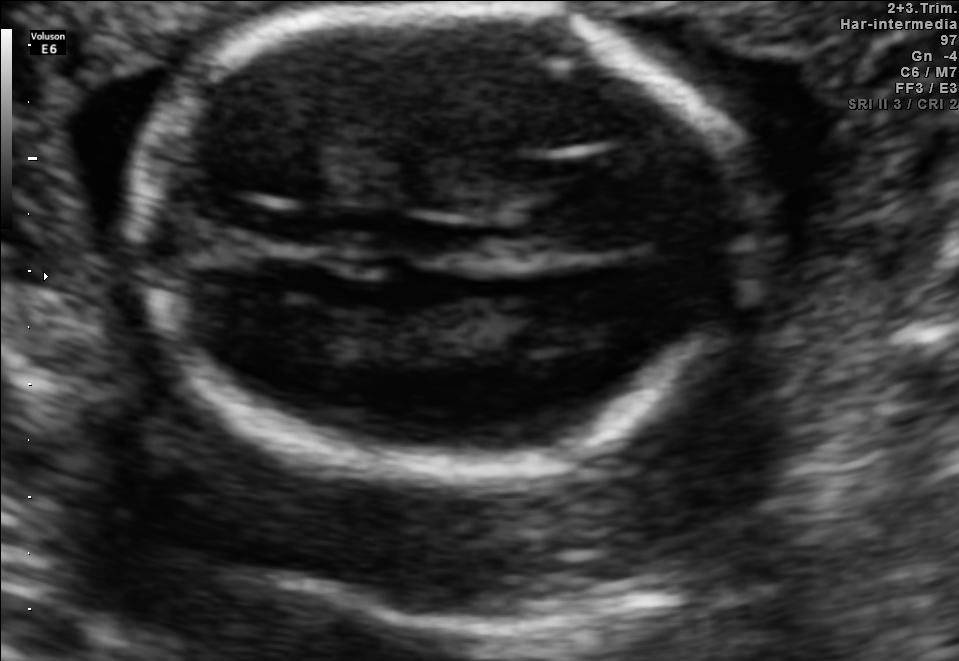
Fetal brain, trans-thalamic plane. Where is the cavum septum pellucidum?

CSP bounding box: [251,203,338,247]